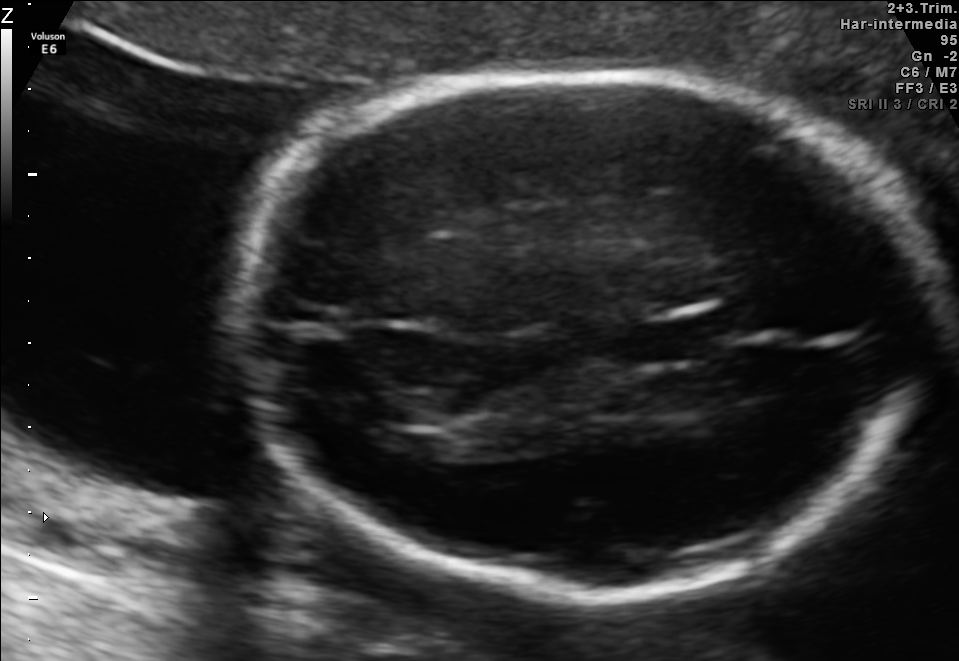
In this fetal brain, trans-thalamic plane, give bounding boxes for the head outline, cavum septum pellucidum (CSP), and lateral ventricle (LV), where visible.

Head: [250,70,927,595]
CSP: [631,312,725,369]